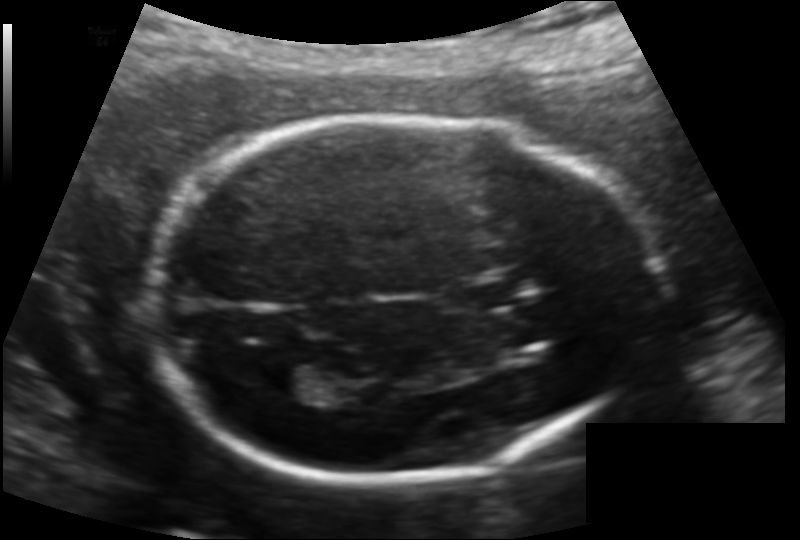
What is the fetal head circumference? Image width is 105.6 mm.

189.4 mm